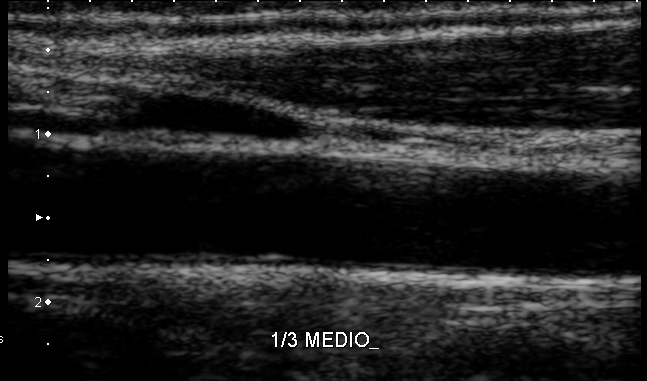
Which standard ultrasound plane is shown: fetal abdomen, fetal brain, fetal femur, fetal thorax, maternal cervix, or other? If it's fetal brain and one of the three standard brain planes (trans-thalamic, trans-cerebellum, trans-ventricular), name which.

Other